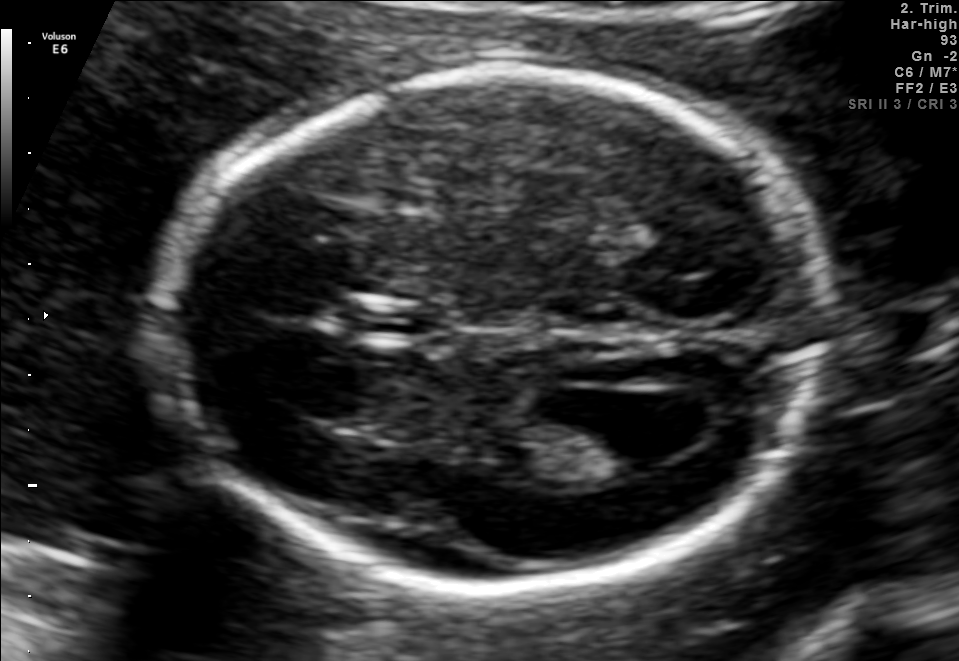
This is a 2D ultrasound frame. Does it show fetal abdomen, fetal brain, fetal femur, fetal thorax, maternal cervix, or other? If it's fetal brain and one of the three standard brain planes (trans-thalamic, trans-cerebellum, trans-ventricular), name which.

Fetal brain (trans-ventricular plane)